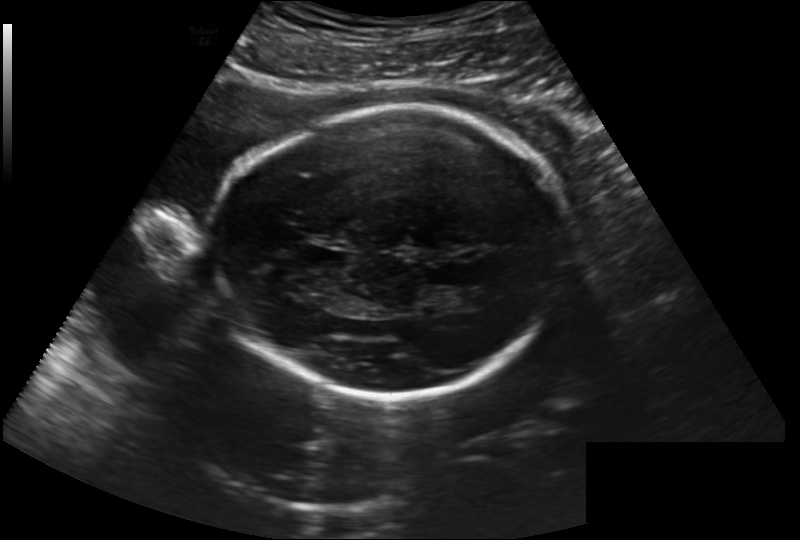
From this fetal ultrasound, estimate the head circumference (image width 177.2 mm).

Head circumference: 230.1 mm.